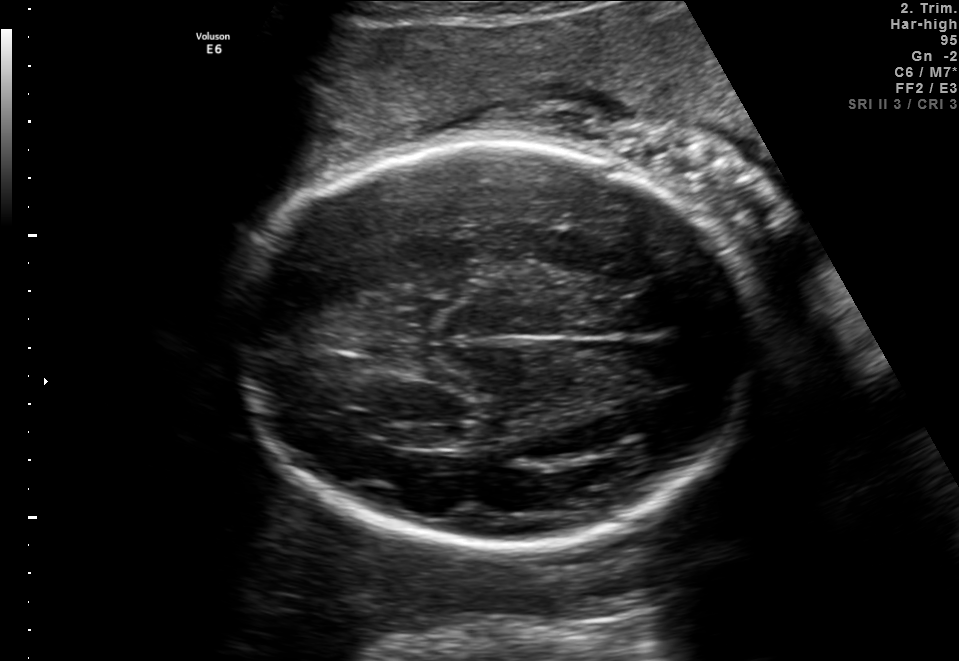
Fetal brain, trans-thalamic plane. Locate the lateral ventricle.

Lateral ventricle: [384,425,468,448]